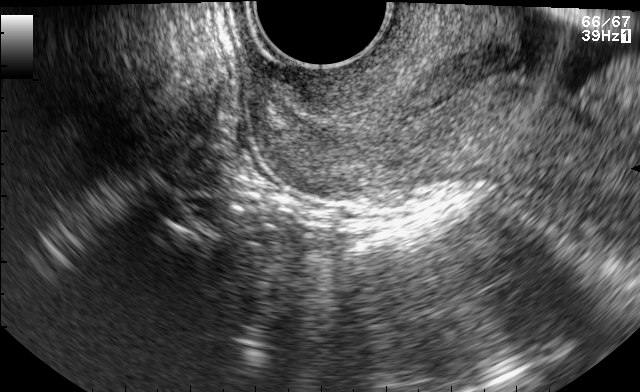
This is a 2D ultrasound frame. Does it show fetal abdomen, fetal brain, fetal femur, fetal thorax, maternal cervix, or other? If it's fetal brain and one of the three standard brain planes (trans-thalamic, trans-cerebellum, trans-ventricular), name which.

Maternal cervix